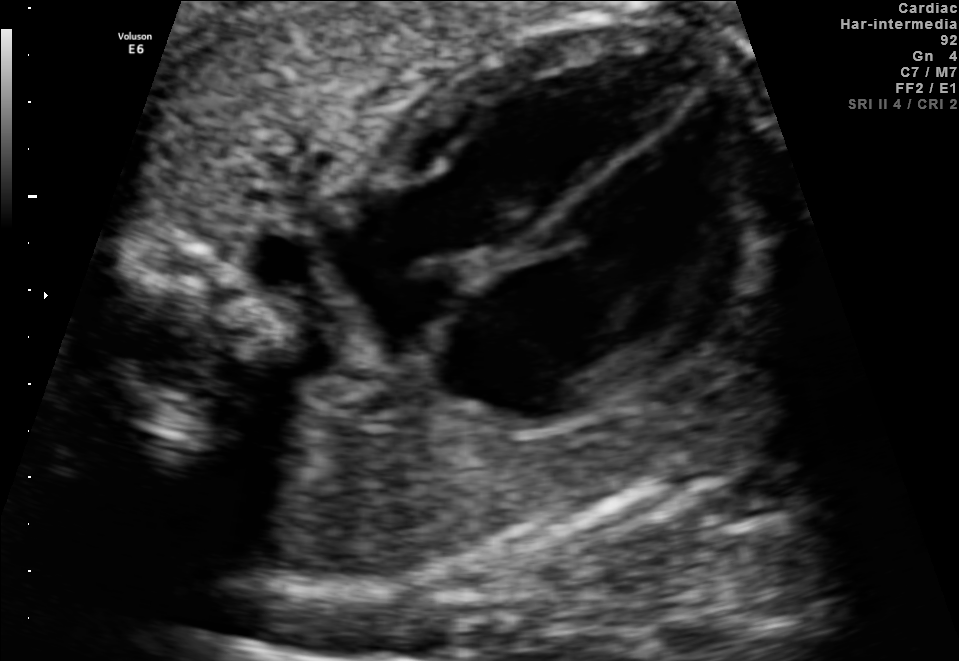
This is a 2D ultrasound frame. Does it show fetal abdomen, fetal brain, fetal femur, fetal thorax, maternal cervix, or other? If it's fetal brain and one of the three standard brain planes (trans-thalamic, trans-cerebellum, trans-ventricular), name which.

Fetal thorax